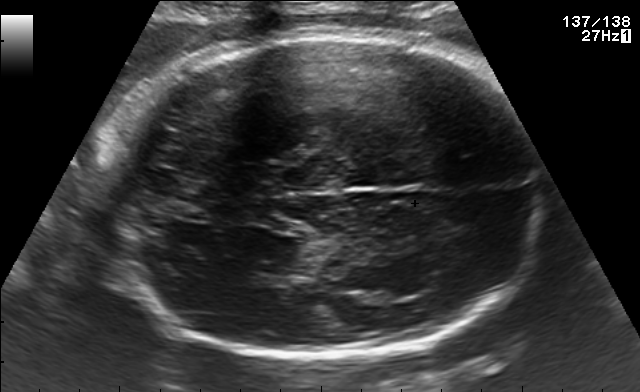
Identify the standard plane in this ultrasound image: fetal abdomen, fetal brain, fetal femur, fetal thorax, maternal cervix, or other. If it's fetal brain and one of the three standard brain planes (trans-thalamic, trans-cerebellum, trans-ventricular), name which.

Fetal brain (trans-thalamic plane)